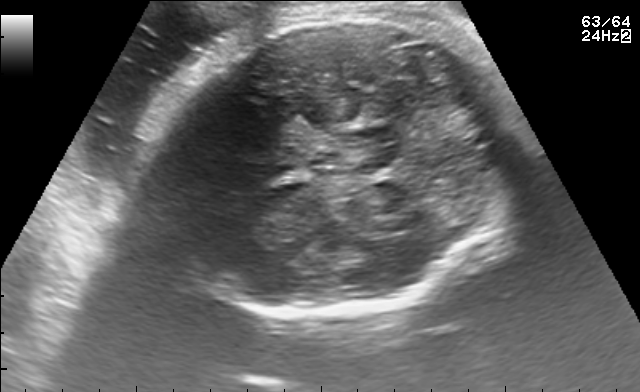
Fetal brain, trans-cerebellum plane. Where is the fetal head?

Head bounding box: [151,13,519,317]